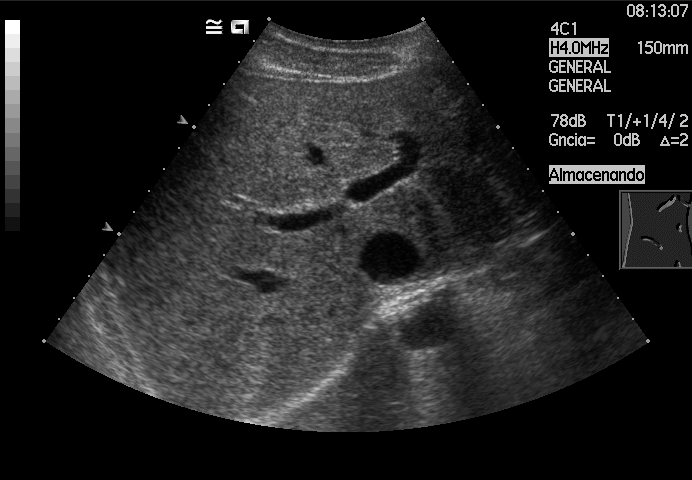
This is a 2D ultrasound frame. Does it show fetal abdomen, fetal brain, fetal femur, fetal thorax, maternal cervix, or other? If it's fetal brain and one of the three standard brain planes (trans-thalamic, trans-cerebellum, trans-ventricular), name which.

Other